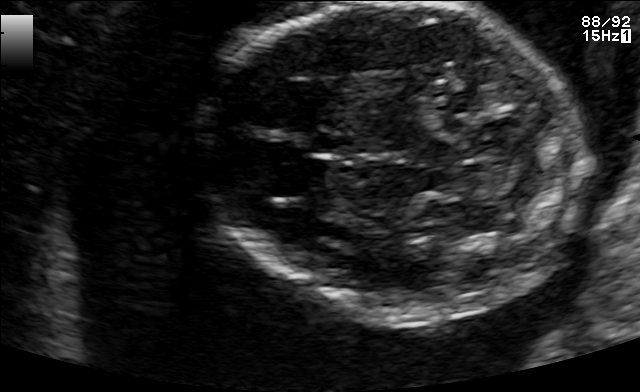
Classify this ultrasound image as one of these — fetal abdomen, fetal brain, fetal femur, fetal thorax, maternal cervix, or other. If it's fetal brain and one of the three standard brain planes (trans-thalamic, trans-cerebellum, trans-ventricular), name which.

Fetal brain (trans-thalamic plane)